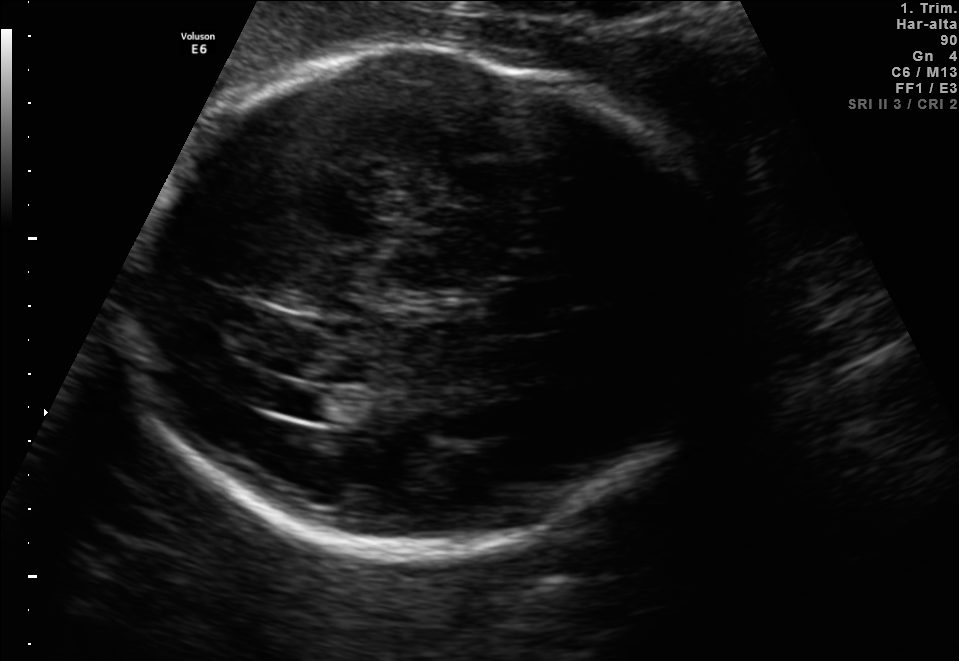
In this fetal brain, trans-ventricular plane, give bounding boxes for the head outline, cavum septum pellucidum (CSP), and lateral ventricle (LV), where visible.

Head: [135,44,740,565]
Lateral ventricle: [249,372,326,422]